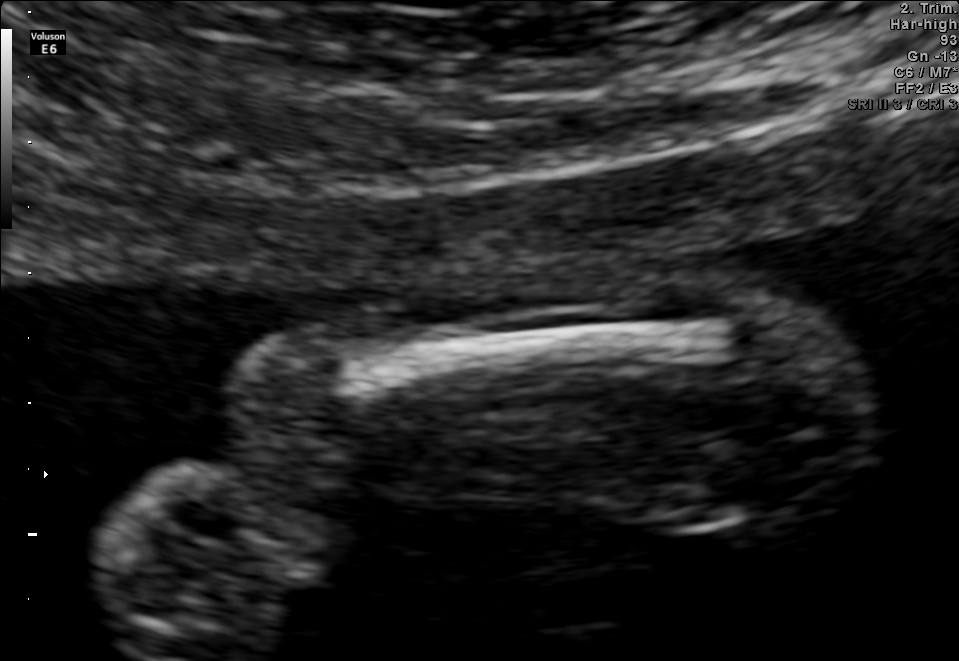
Which standard ultrasound plane is shown: fetal abdomen, fetal brain, fetal femur, fetal thorax, maternal cervix, or other? If it's fetal brain and one of the three standard brain planes (trans-thalamic, trans-cerebellum, trans-ventricular), name which.

Fetal femur